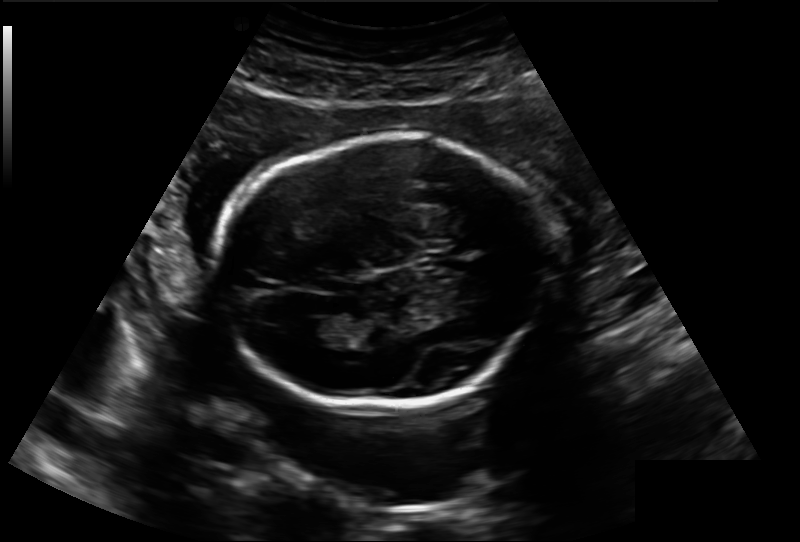
Measure the fetal head circumference shown in this ultrasound image. Image width: 150.3 mm.

Head circumference: 183.7 mm.